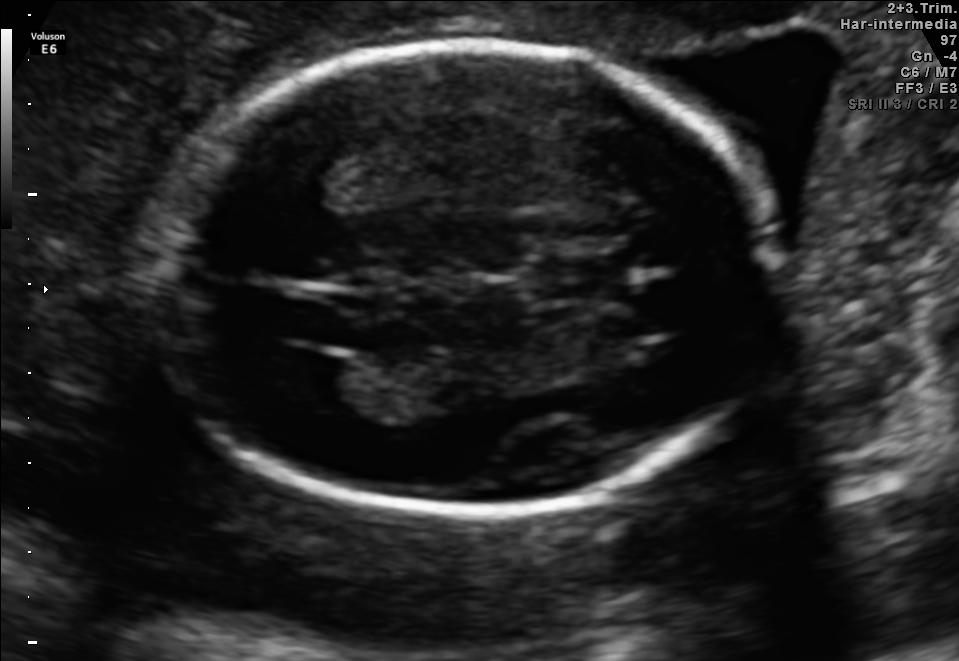
In this fetal brain, trans-ventricular plane, give the bounding box of the lateral ventricle.

[276,350,351,401]